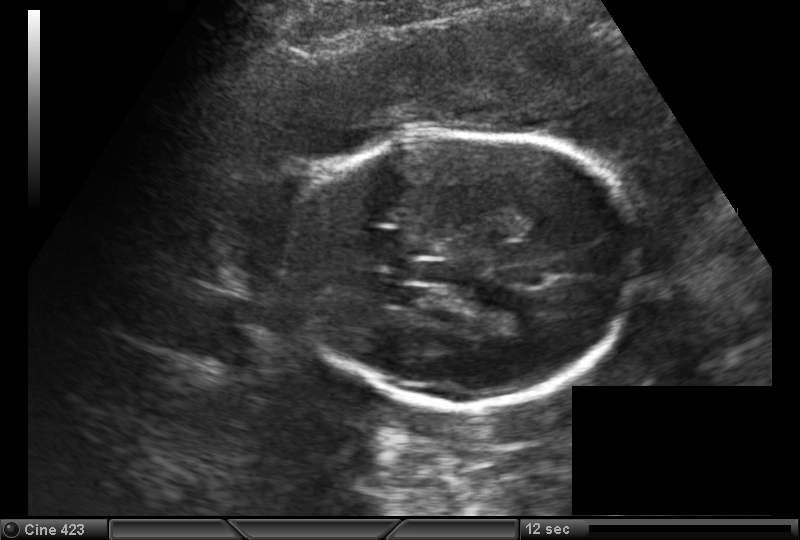
Fetal head ultrasound. Image width: 138.2 mm. Where is the fetal head?

Head bounding box: [289,132,636,409]